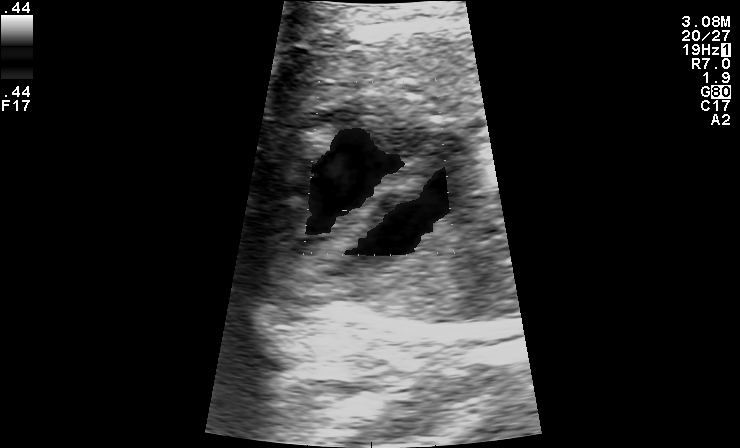
This is a 2D ultrasound frame. Does it show fetal abdomen, fetal brain, fetal femur, fetal thorax, maternal cervix, or other? If it's fetal brain and one of the three standard brain planes (trans-thalamic, trans-cerebellum, trans-ventricular), name which.

Other